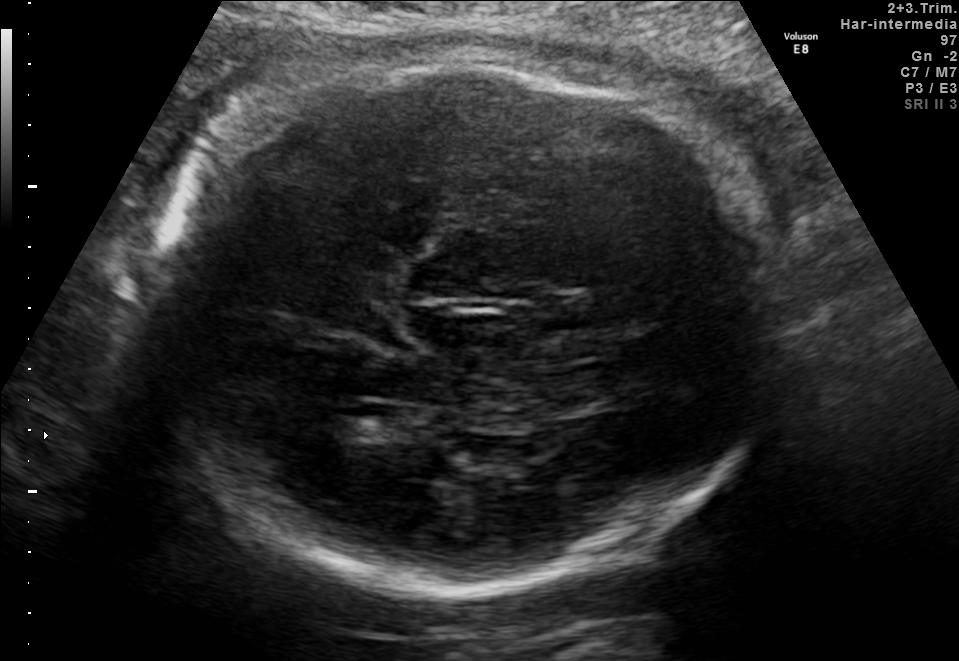
This is a 2D ultrasound frame. Does it show fetal abdomen, fetal brain, fetal femur, fetal thorax, maternal cervix, or other? If it's fetal brain and one of the three standard brain planes (trans-thalamic, trans-cerebellum, trans-ventricular), name which.

Fetal brain (trans-thalamic plane)